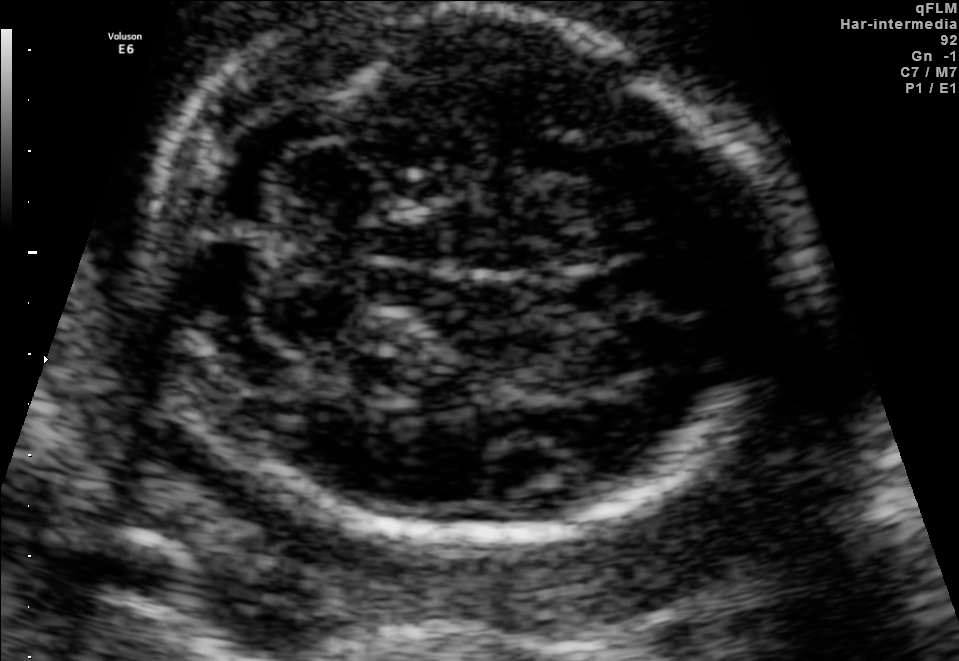
Fetal brain, trans-cerebellum plane. Give [x1,y1,x2,y2] bounding boxes for each visible structure among: fetal head, CSP, LV.

Head: [147,8,772,537]